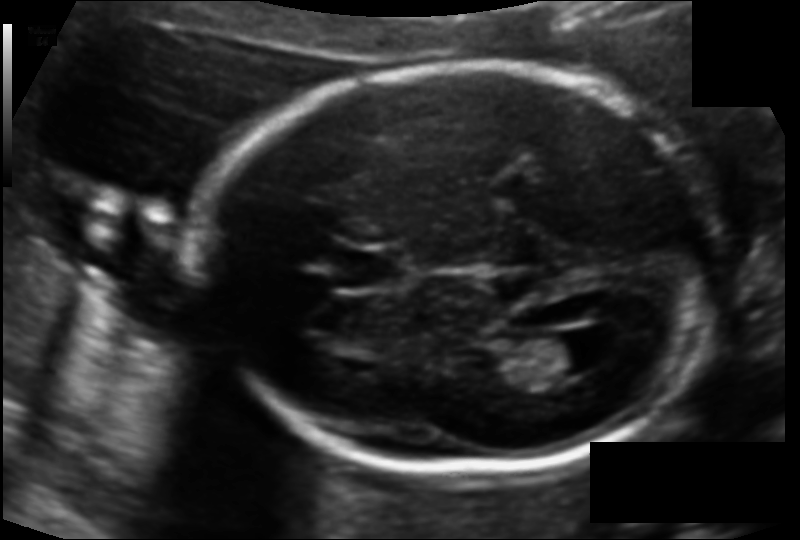
In this fetal head ultrasound, give bounding boxes for the head outline, cavum septum pellucidum (CSP), and lateral ventricle (LV), where visible. Image width: 94.2 mm.

Head: [208,65,714,469]
CSP: [338,251,404,287]
Lateral ventricle: [524,325,609,384]